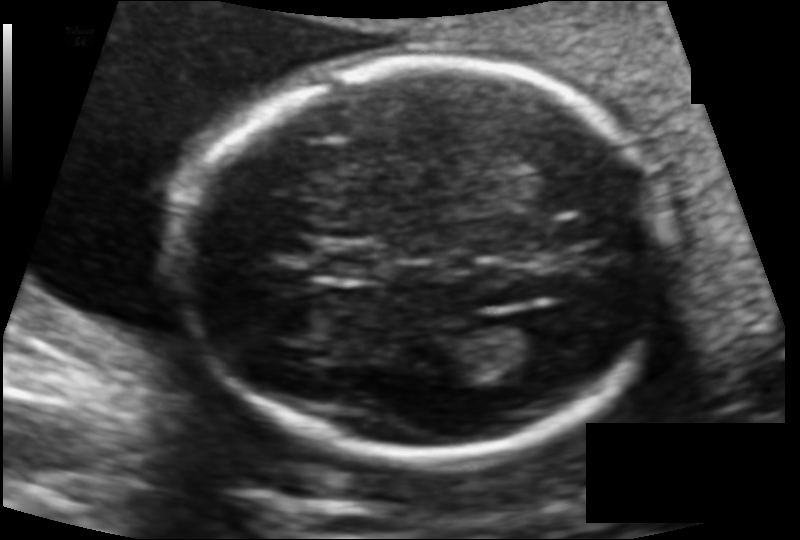
Fetal head ultrasound. Image width: 91.4 mm. Locate the cavum septum pellucidum.

CSP: [311,239,386,283]